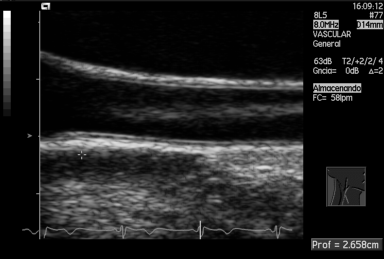
Which standard ultrasound plane is shown: fetal abdomen, fetal brain, fetal femur, fetal thorax, maternal cervix, or other? If it's fetal brain and one of the three standard brain planes (trans-thalamic, trans-cerebellum, trans-ventricular), name which.

Other